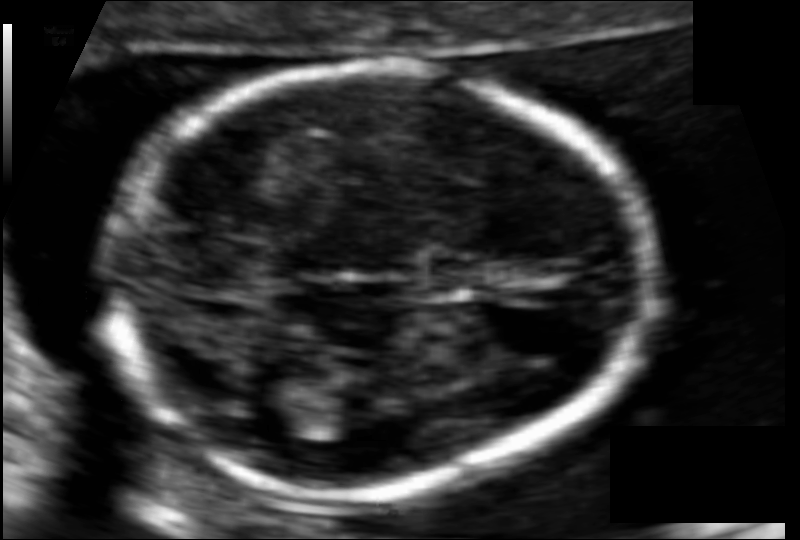
In this fetal head ultrasound, give the bounding box of the fetal head. Image width: 67.6 mm.

[105,67,645,501]